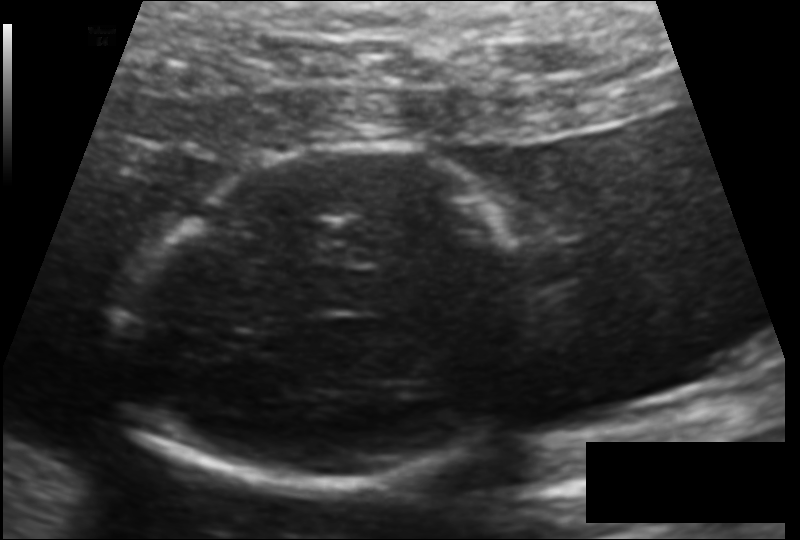
Fetal head ultrasound. Image width: 99.4 mm. Give [x1,y1,x2,y2] bounding boxes for each visible structure among: fetal head, CSP, LV.

Head: [126,148,527,490]